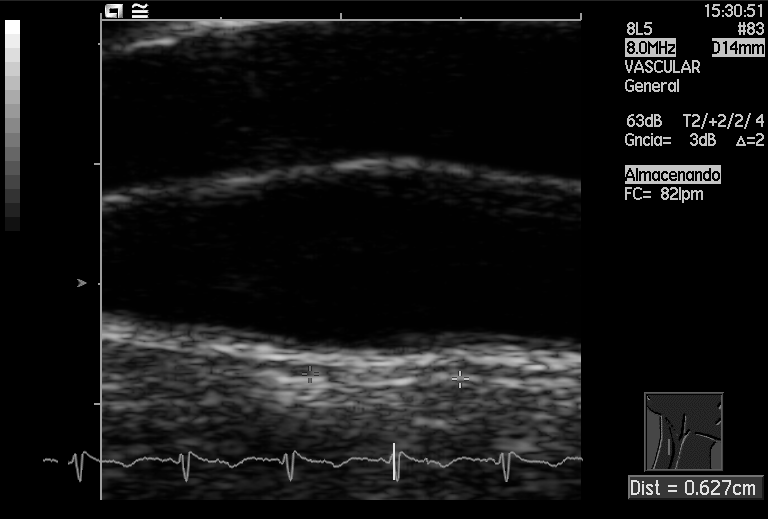
Classify this ultrasound image as one of these — fetal abdomen, fetal brain, fetal femur, fetal thorax, maternal cervix, or other. If it's fetal brain and one of the three standard brain planes (trans-thalamic, trans-cerebellum, trans-ventricular), name which.

Other